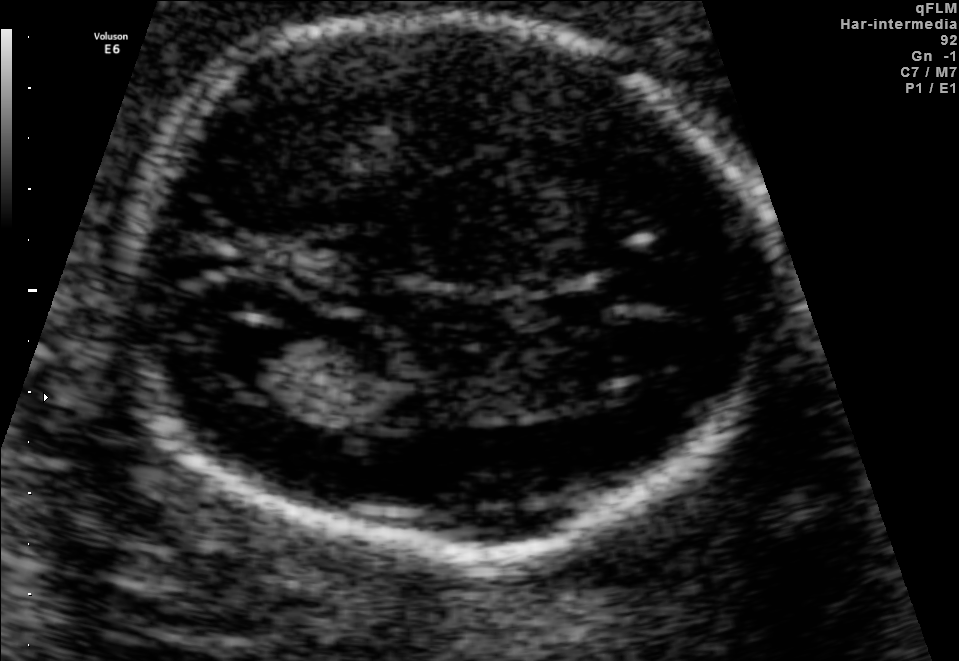
In this fetal brain, trans-ventricular plane, give the bounding box of the fetal head.

[100,6,783,571]